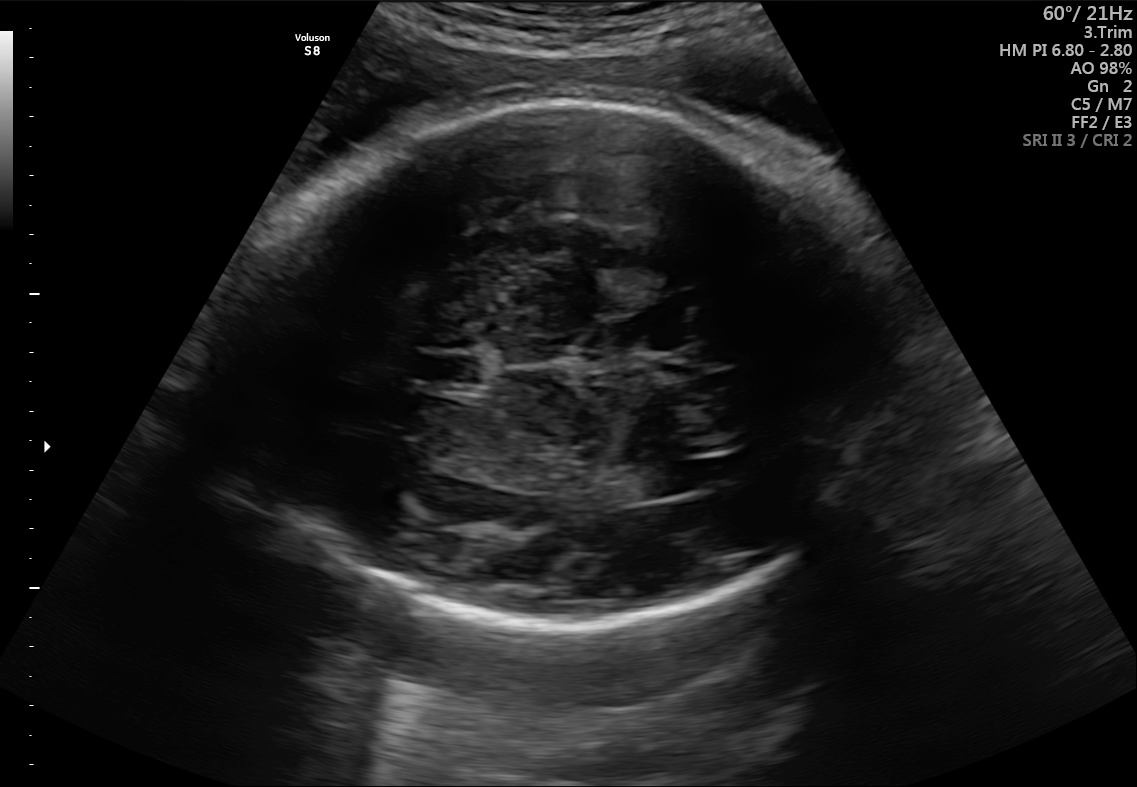
Fetal brain, trans-ventricular plane. Locate the lateral ventricle.

Lateral ventricle: [637,457,702,501]